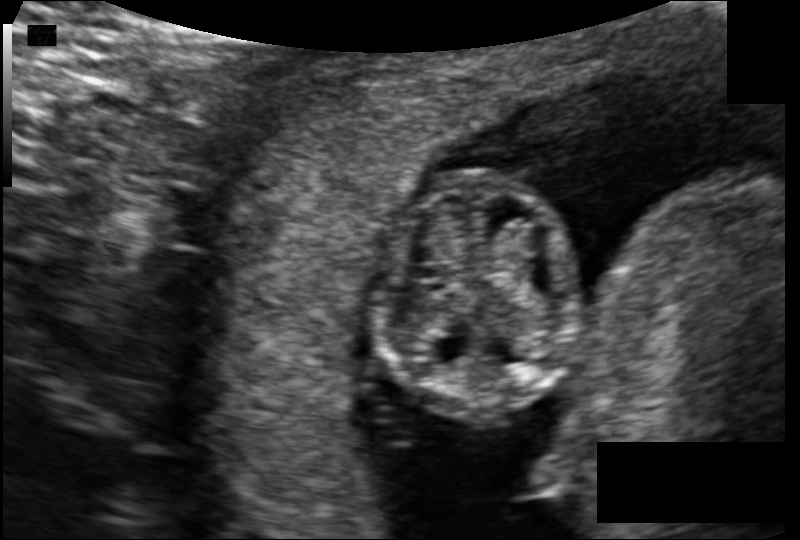
Fetal head ultrasound. Image width: 81.0 mm. Where is the fetal head?

Head bounding box: [373,172,579,414]